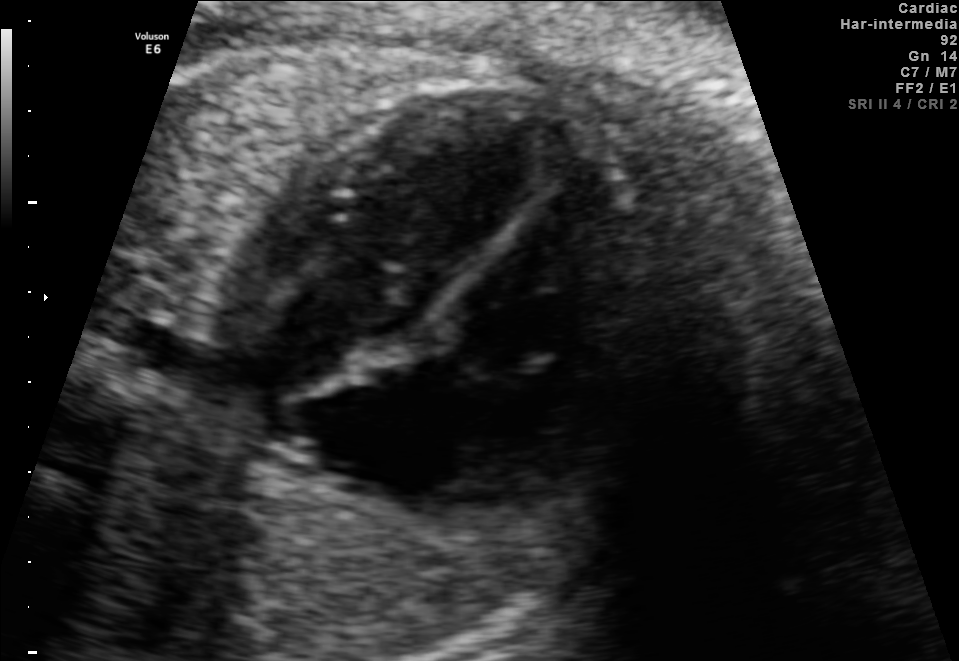
Classify this ultrasound image as one of these — fetal abdomen, fetal brain, fetal femur, fetal thorax, maternal cervix, or other. If it's fetal brain and one of the three standard brain planes (trans-thalamic, trans-cerebellum, trans-ventricular), name which.

Fetal thorax